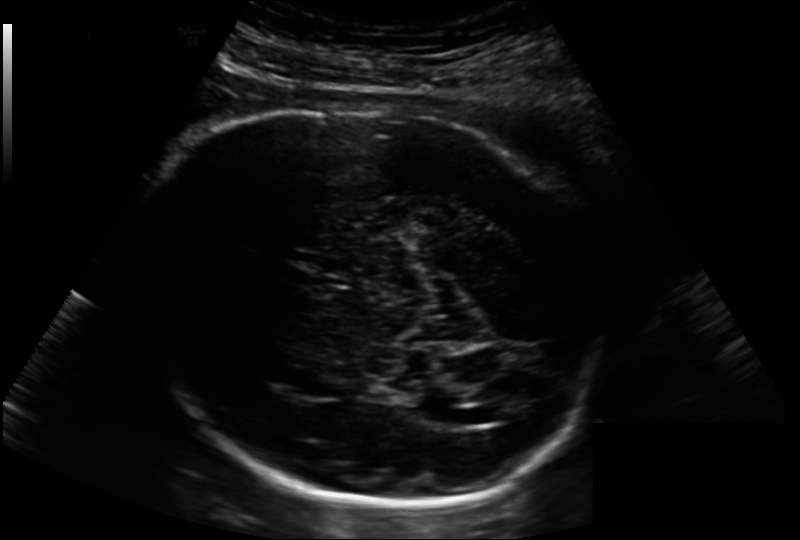
Fetal head ultrasound. Image width: 161.6 mm. Give [x1,y1,x2,y2] bounding boxes for each visible structure among: fetal head, CSP, LV.

Head: [123,105,601,502]